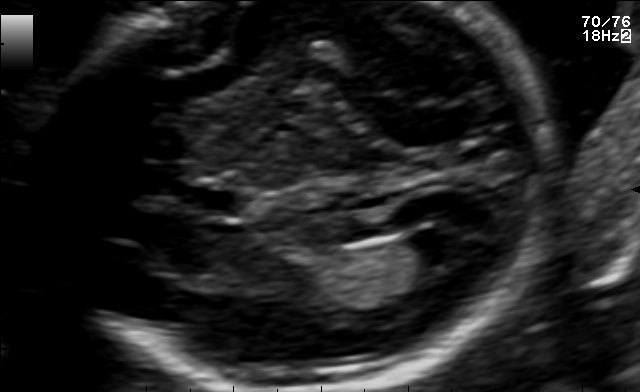
Fetal brain, trans-ventricular plane. Where is the lateral ventricle?

Lateral ventricle bounding box: [410,217,481,269]